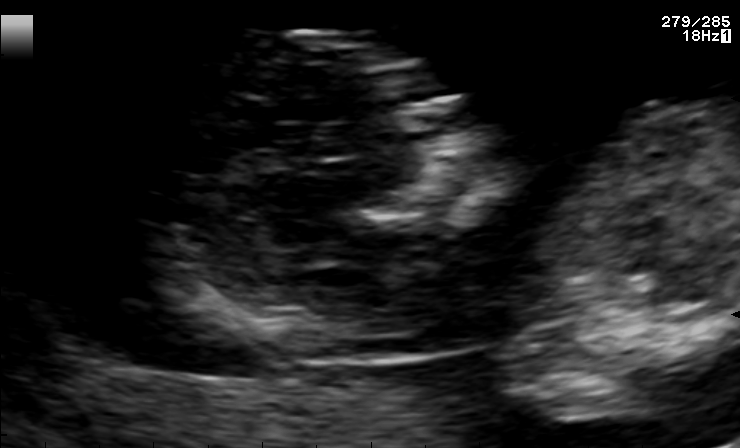
Classify this ultrasound image as one of these — fetal abdomen, fetal brain, fetal femur, fetal thorax, maternal cervix, or other. If it's fetal brain and one of the three standard brain planes (trans-thalamic, trans-cerebellum, trans-ventricular), name which.

Other